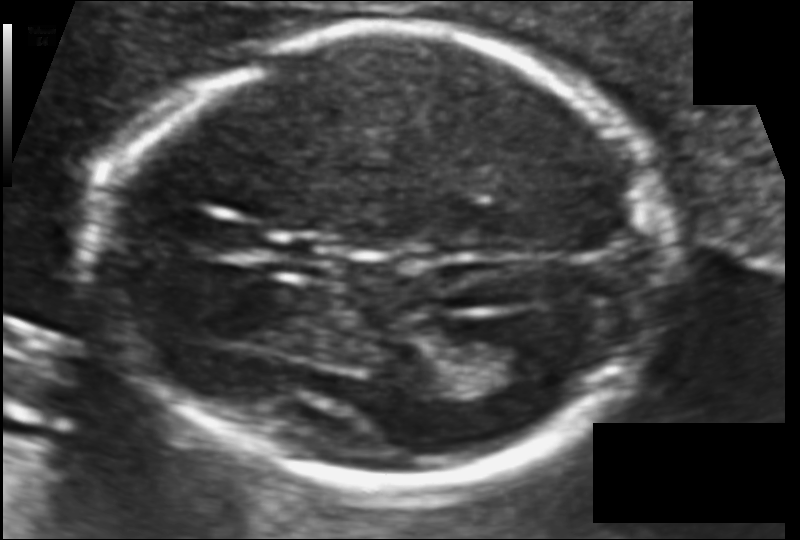
From this fetal ultrasound, estimate the head circumference (image width 78.9 mm).

Head circumference: 167.4 mm.